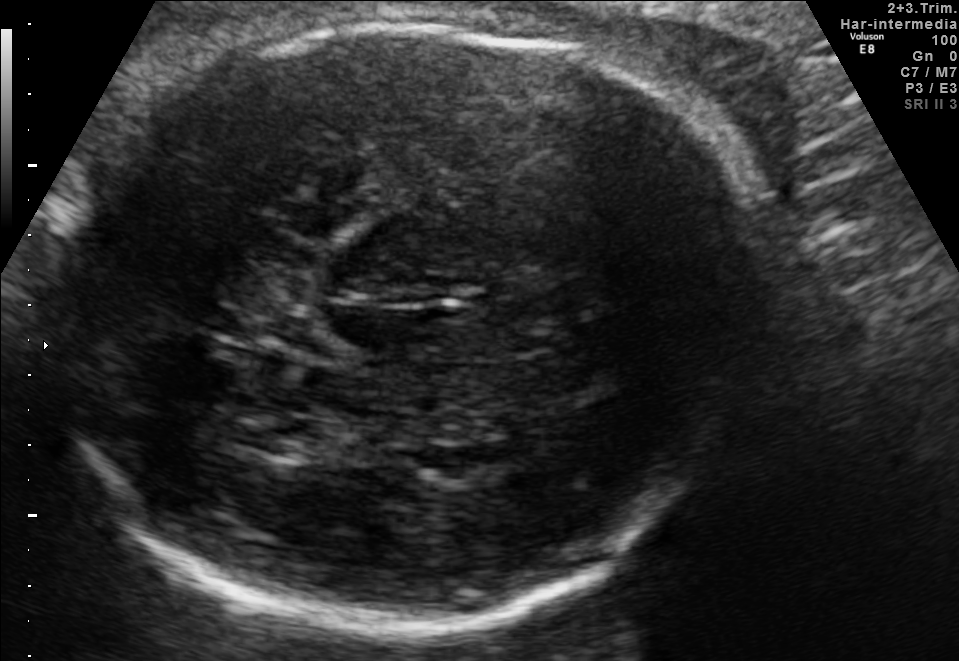
Fetal brain, trans-thalamic plane. Give [x1,y1,x2,y2] bounding boxes for each visible structure among: fetal head, CSP, LV.

Head: [49,21,766,626]
Lateral ventricle: [238,404,327,464]